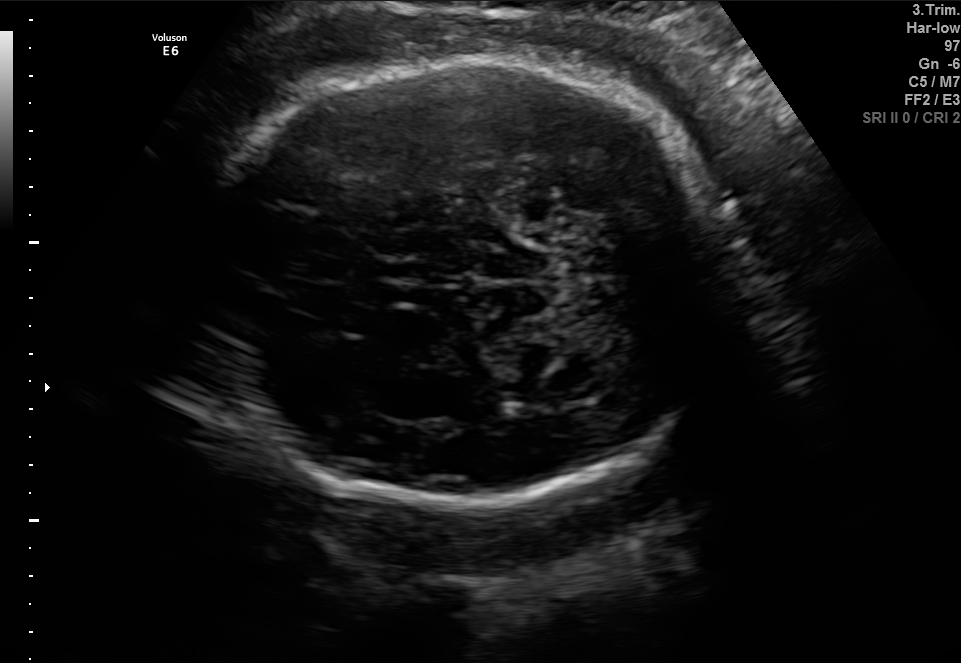
Fetal brain, trans-cerebellum plane. Locate the fetal head and, if visible, the cavum septum pellucidum (CSP) and lateral ventricle (LV). Give bounding boxes as [x1,y1,x2,y2].

Head: [192,59,729,506]